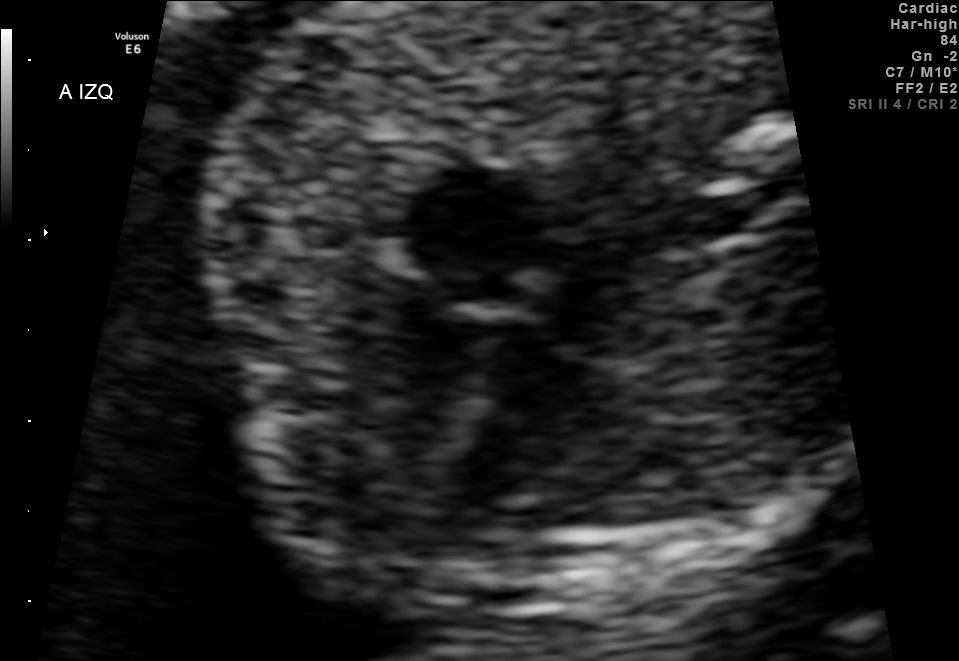
This is a 2D ultrasound frame. Does it show fetal abdomen, fetal brain, fetal femur, fetal thorax, maternal cervix, or other? If it's fetal brain and one of the three standard brain planes (trans-thalamic, trans-cerebellum, trans-ventricular), name which.

Fetal thorax